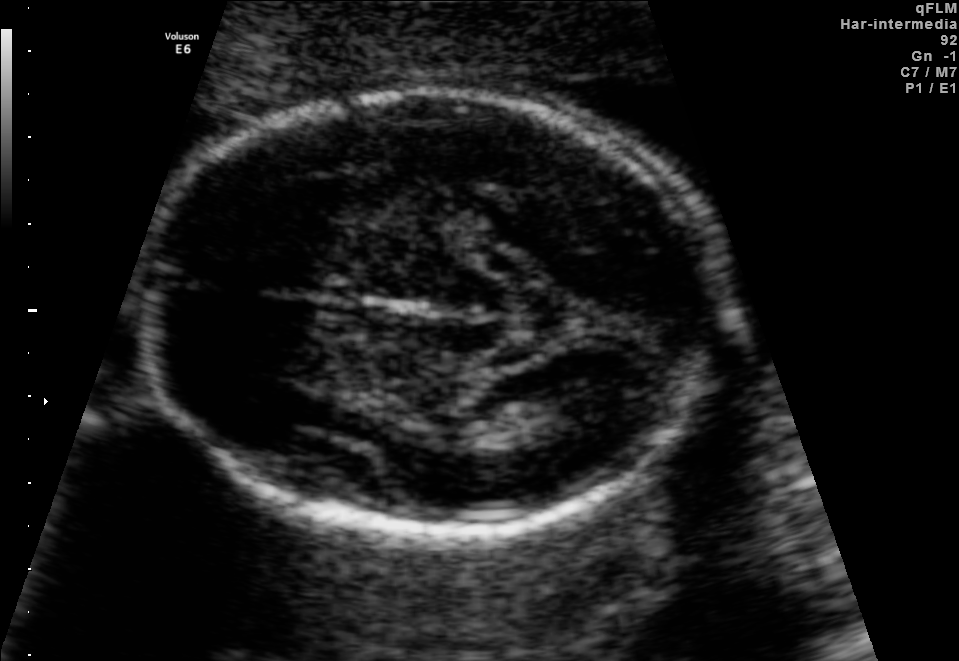
Fetal brain, trans-thalamic plane. Locate the lateral ventricle.

Lateral ventricle: [521,371,625,446]